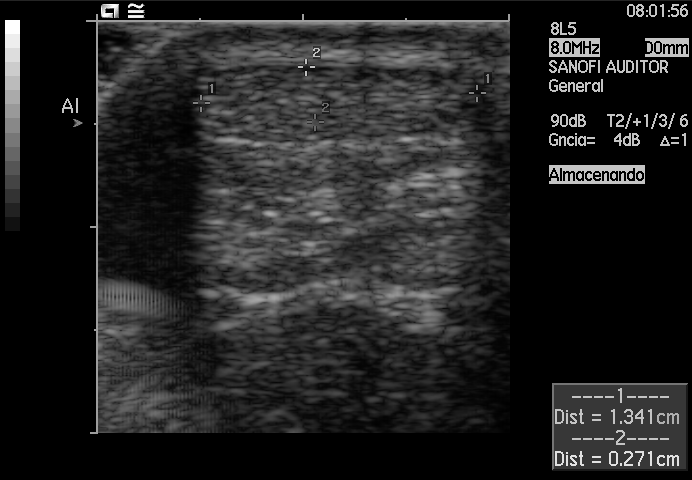
This is a 2D ultrasound frame. Does it show fetal abdomen, fetal brain, fetal femur, fetal thorax, maternal cervix, or other? If it's fetal brain and one of the three standard brain planes (trans-thalamic, trans-cerebellum, trans-ventricular), name which.

Other